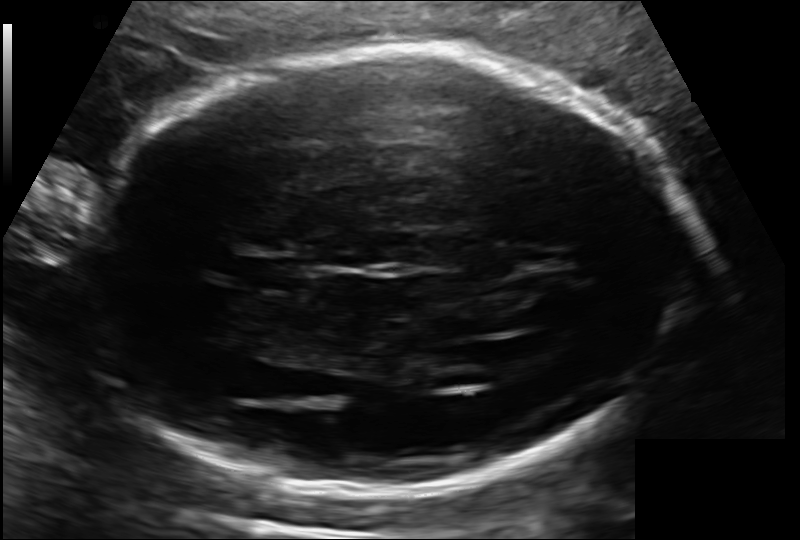
Estimate the fetal head circumference from this 2D ultrasound. Image width: 114.4 mm.

Head circumference: 249.5 mm.